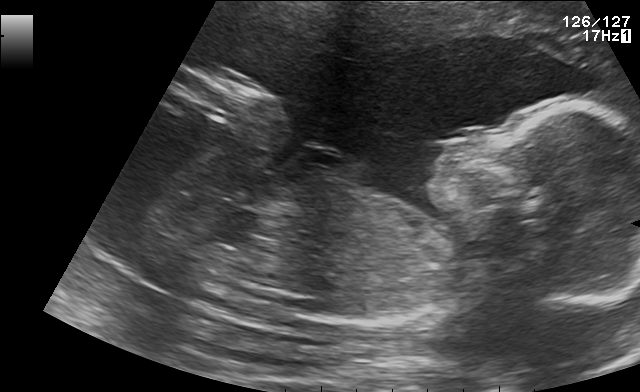
This is a 2D ultrasound frame. Does it show fetal abdomen, fetal brain, fetal femur, fetal thorax, maternal cervix, or other? If it's fetal brain and one of the three standard brain planes (trans-thalamic, trans-cerebellum, trans-ventricular), name which.

Other